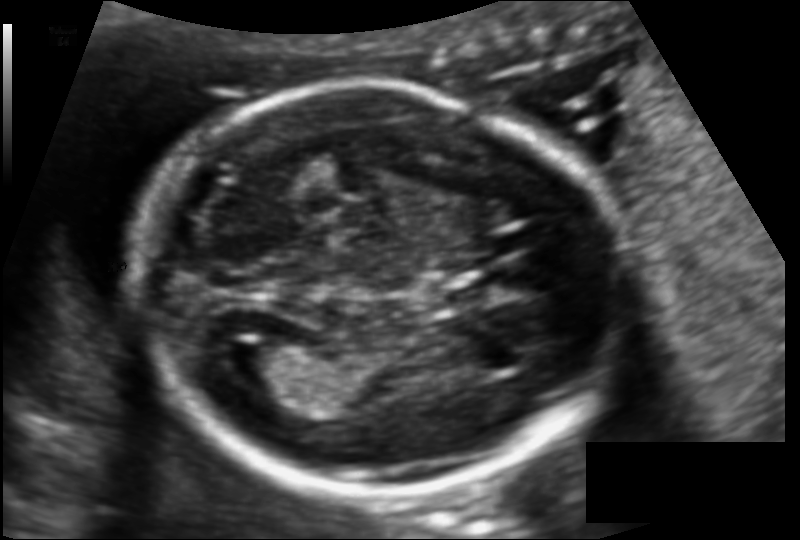
In this fetal head ultrasound, give the bounding box of the lateral ventricle. Image width: 89.5 mm.

[205,330,290,396]